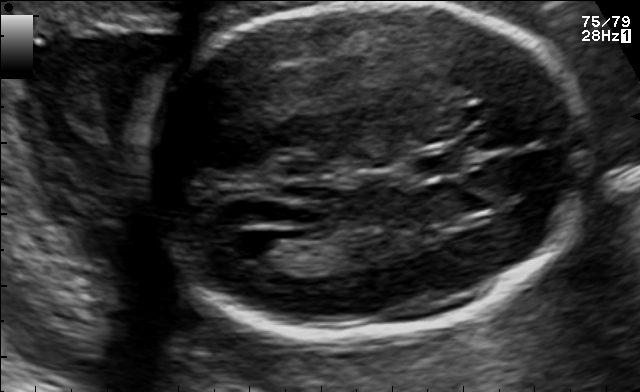
Fetal brain, trans-ventricular plane. Locate the fetal head and, if visible, the cavum septum pellucidum (CSP) and lateral ventricle (LV). Give bounding boxes as [x1,y1,x2,y2].

Head: [123,2,606,346]
CSP: [396,138,485,184]
Lateral ventricle: [217,226,287,264]